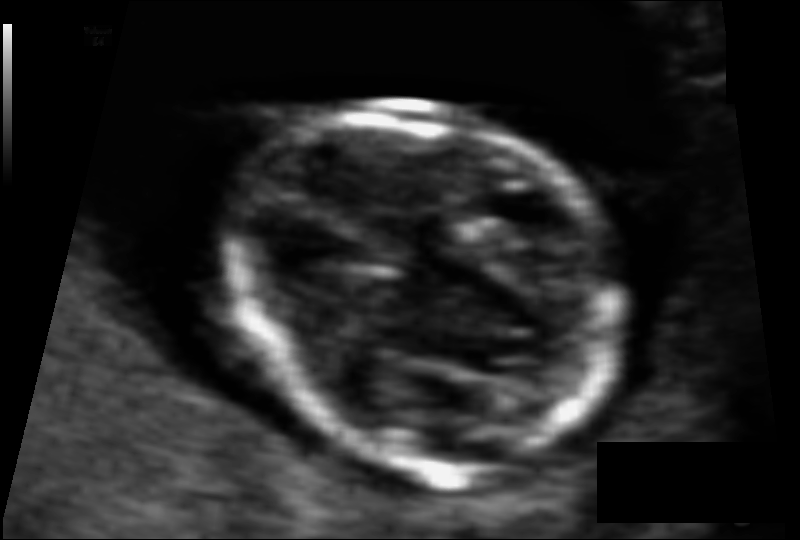
Fetal head ultrasound. Image width: 50.5 mm. Locate the fetal head and, if visible, the cavum septum pellucidum (CSP) and lateral ventricle (LV). Give bounding boxes as [x1,y1,x2,y2].

Head: [231,100,624,472]